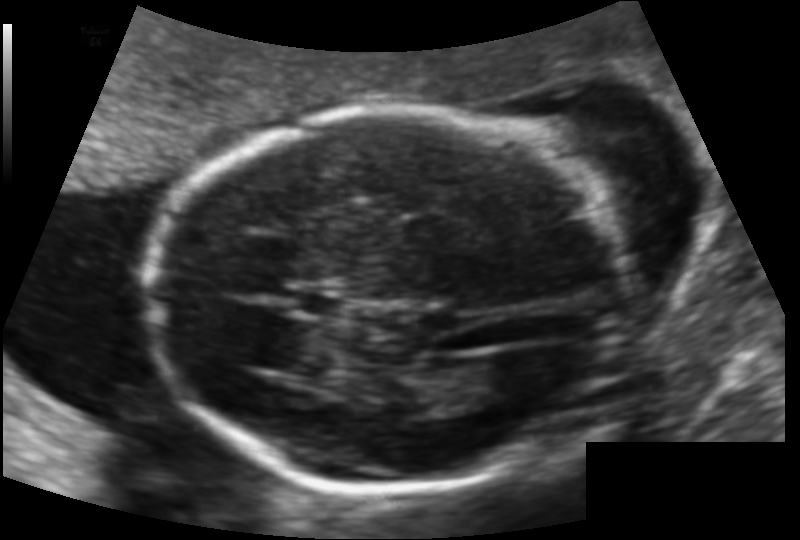
Fetal head ultrasound. Image width: 94.5 mm. Locate the cavum septum pellucidum.

CSP: [292,288,343,319]